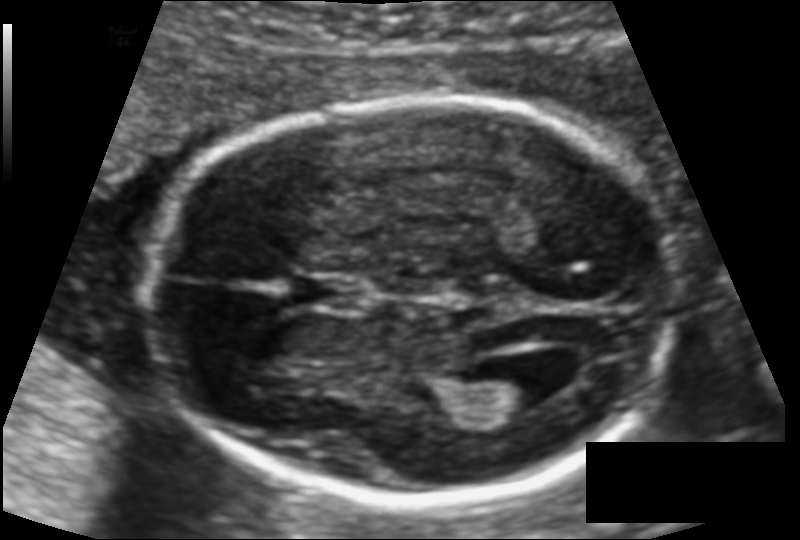
Fetal head ultrasound. Image width: 90.3 mm. Where is the lateral ventricle?

Lateral ventricle bounding box: [469,356,553,424]